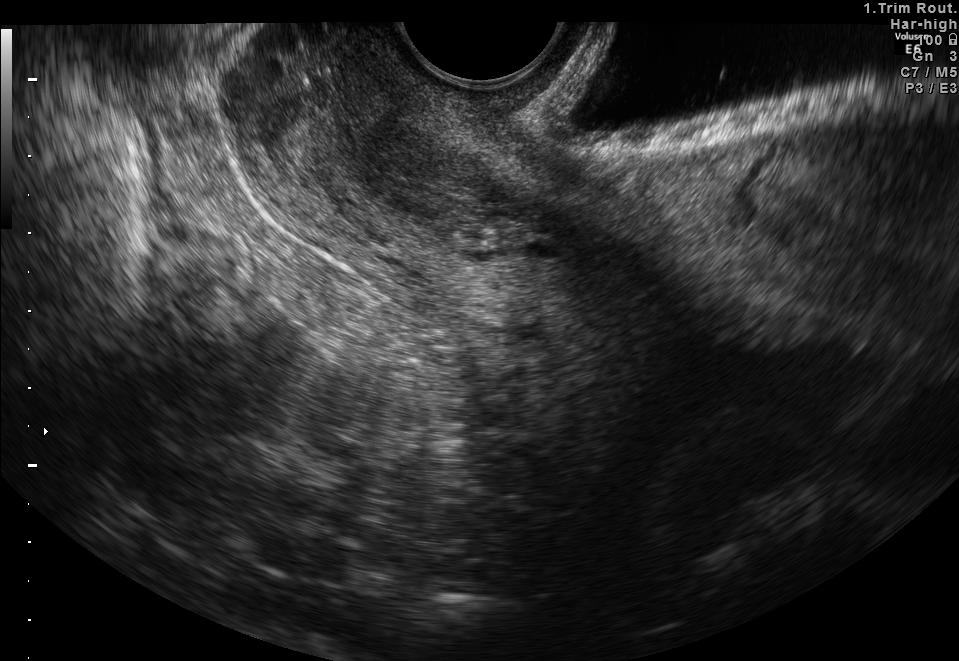
Which standard ultrasound plane is shown: fetal abdomen, fetal brain, fetal femur, fetal thorax, maternal cervix, or other? If it's fetal brain and one of the three standard brain planes (trans-thalamic, trans-cerebellum, trans-ventricular), name which.

Maternal cervix